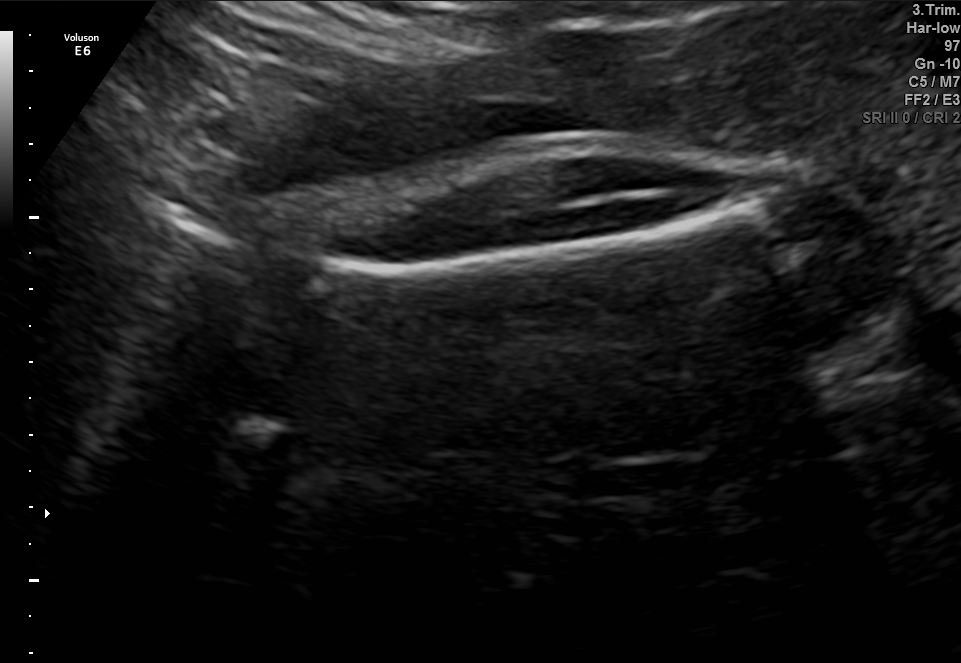
This is a 2D ultrasound frame. Does it show fetal abdomen, fetal brain, fetal femur, fetal thorax, maternal cervix, or other? If it's fetal brain and one of the three standard brain planes (trans-thalamic, trans-cerebellum, trans-ventricular), name which.

Fetal femur